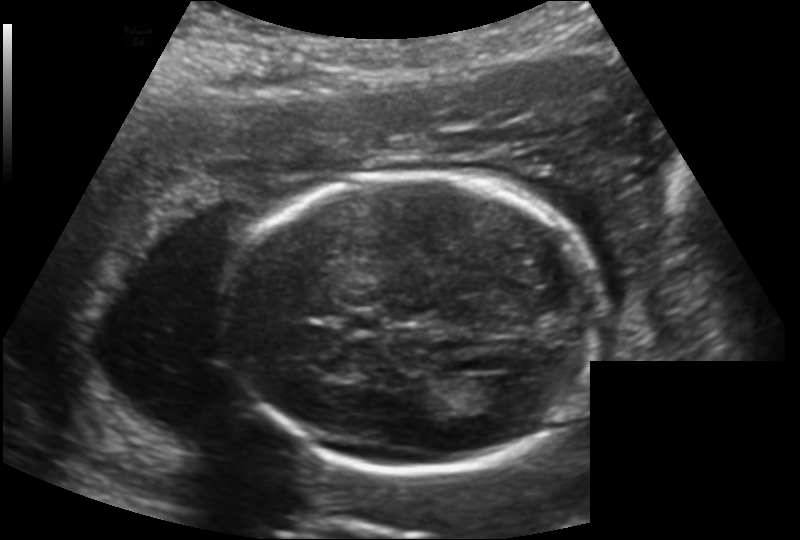
In this fetal head ultrasound, give the bounding box of the fetal head. Image width: 135.0 mm.

[229,175,599,471]